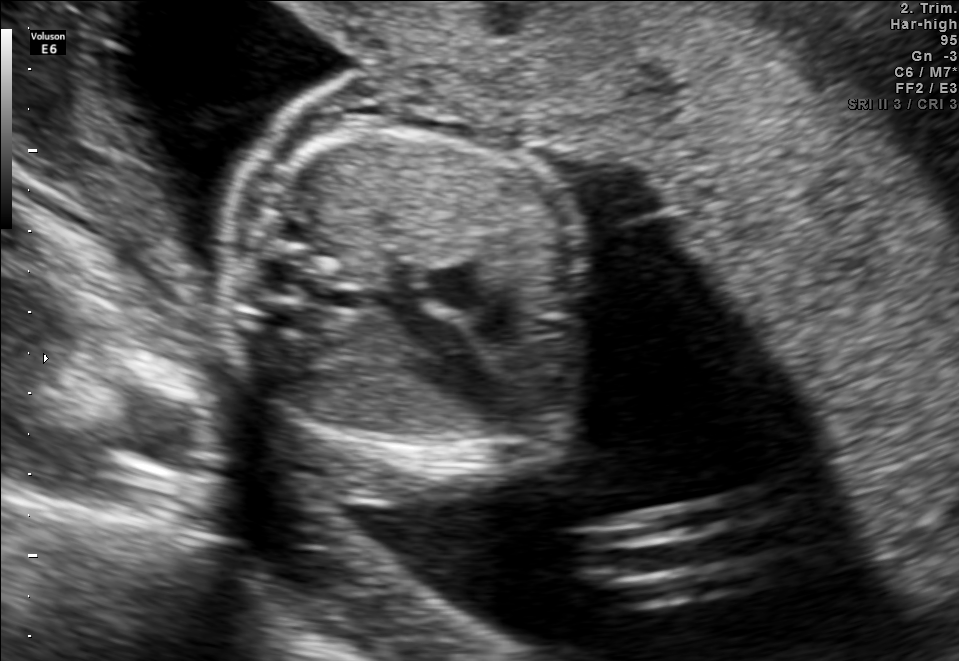
Identify the standard plane in this ultrasound image: fetal abdomen, fetal brain, fetal femur, fetal thorax, maternal cervix, or other. If it's fetal brain and one of the three standard brain planes (trans-thalamic, trans-cerebellum, trans-ventricular), name which.

Fetal thorax